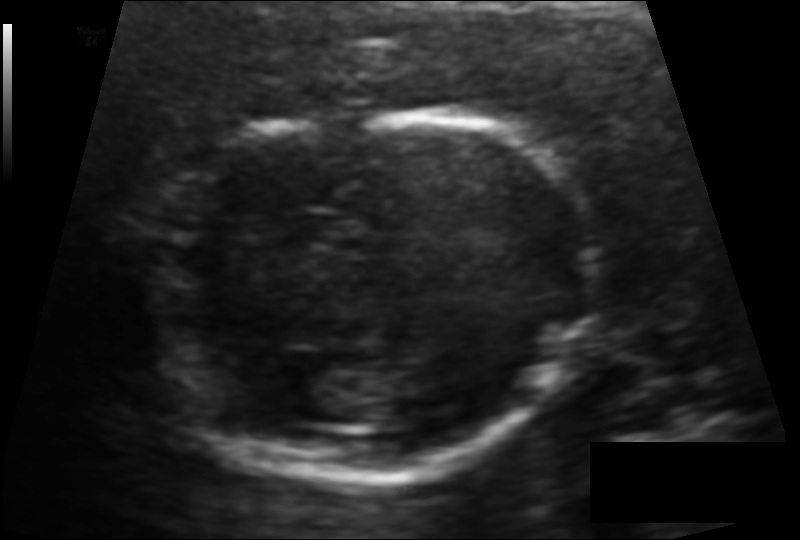
Measure the fetal head circumference shown in this ultrasound image. Image width: 81.2 mm.

Head circumference: 132.5 mm.